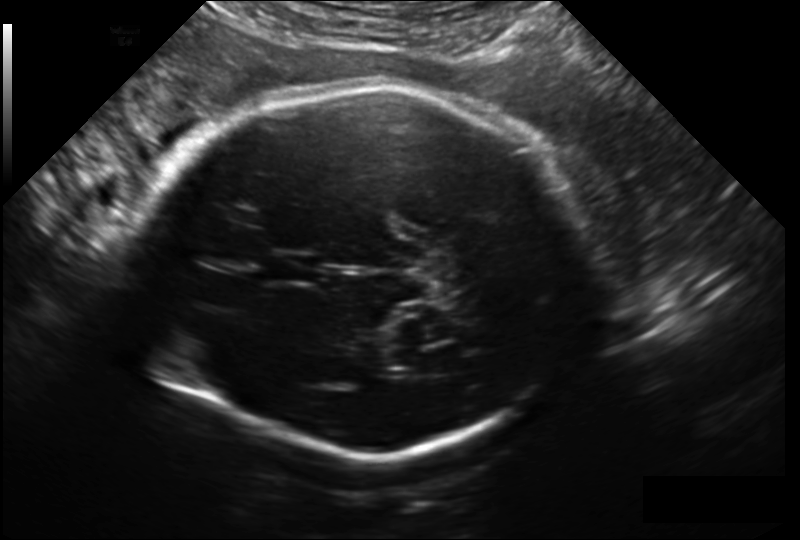
Fetal head ultrasound. Image width: 167.2 mm. Locate the lateral ventricle.

Lateral ventricle: [386,349,443,376]